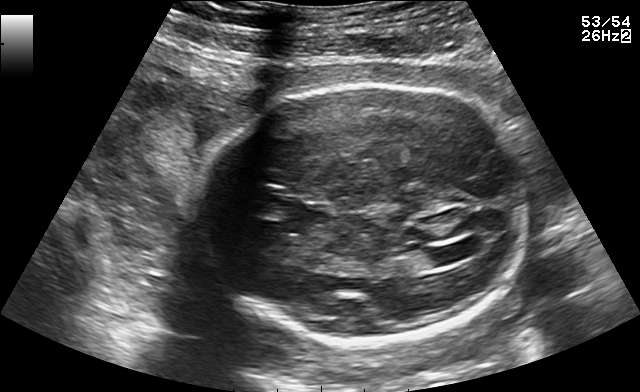
Fetal brain, trans-ventricular plane. Where is the fetal head?

Head bounding box: [196,77,537,349]